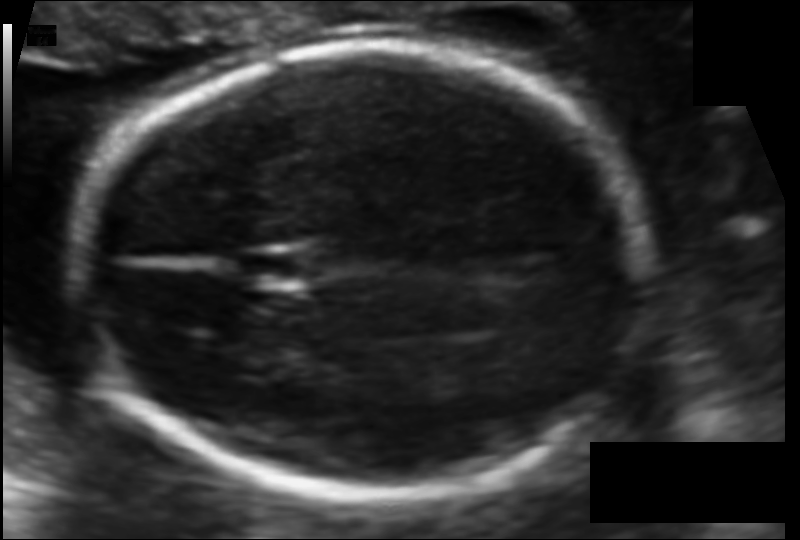
Measure the fetal head circumference shown in this ultrasound image. Image width: 84.8 mm.

Head circumference: 178.5 mm.